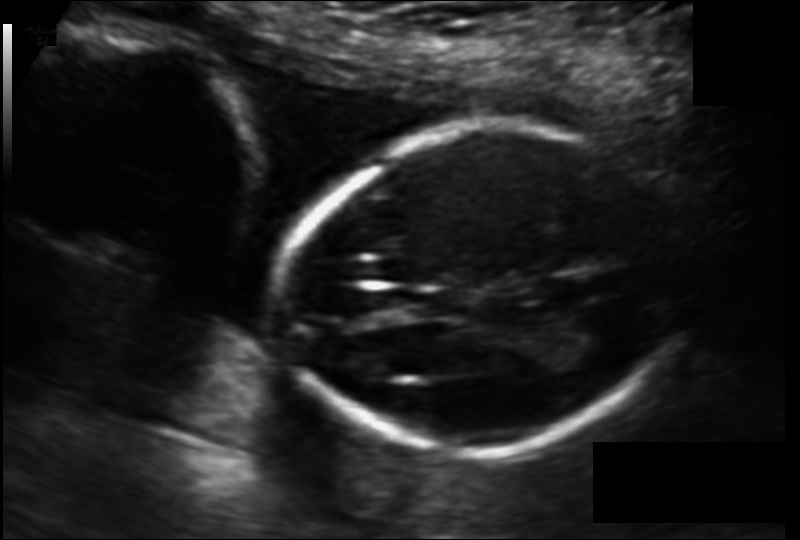
Fetal head ultrasound. Image width: 102.9 mm. Give [x1,y1,x2,y2] bounding boxes for each visible structure among: fetal head, CSP, LV.

Head: [274,123,676,453]